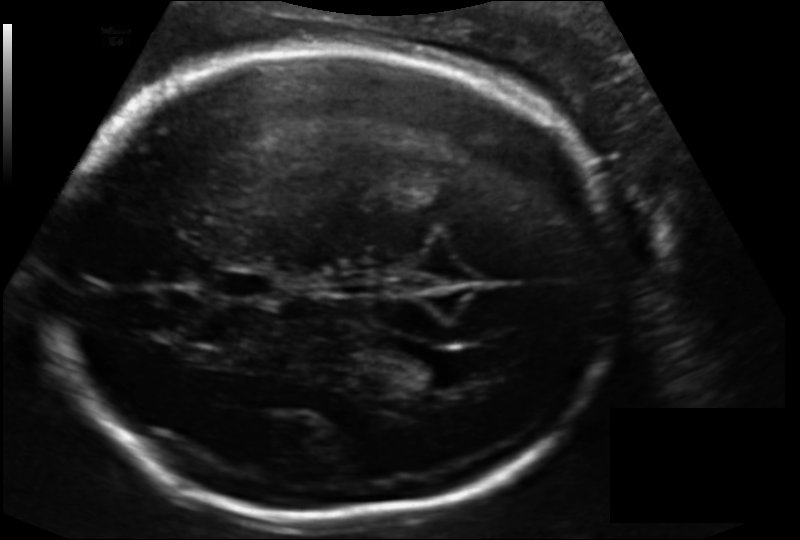
Estimate the fetal head circumference from this 2D ultrasound. Image width: 124.7 mm.

Head circumference: 259.3 mm.